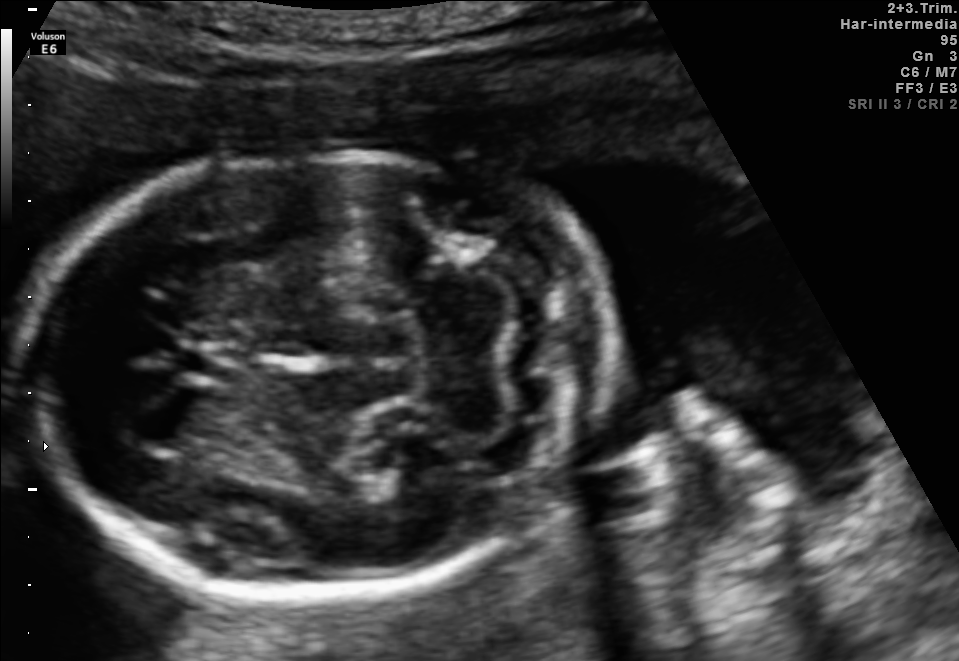
Which standard ultrasound plane is shown: fetal abdomen, fetal brain, fetal femur, fetal thorax, maternal cervix, or other? If it's fetal brain and one of the three standard brain planes (trans-thalamic, trans-cerebellum, trans-ventricular), name which.

Fetal brain (trans-cerebellum plane)